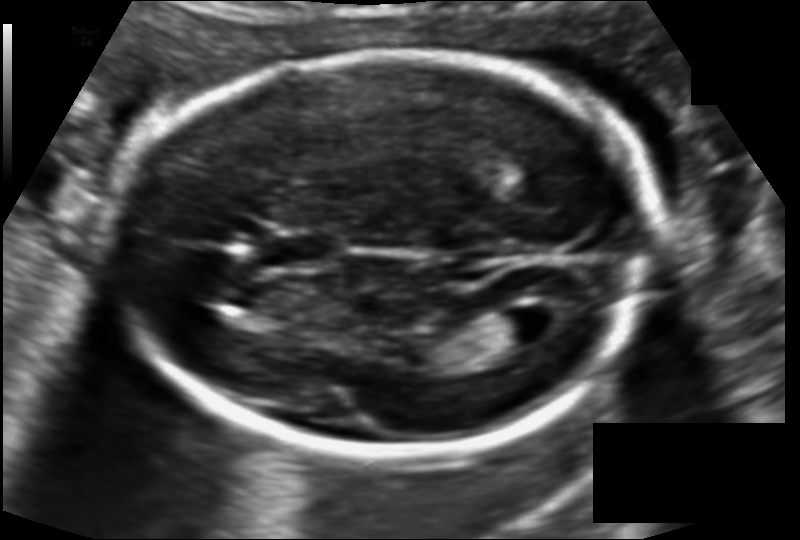
In this fetal head ultrasound, give the bounding box of the lateral ventricle. Image width: 92.2 mm.

[483,297,561,355]